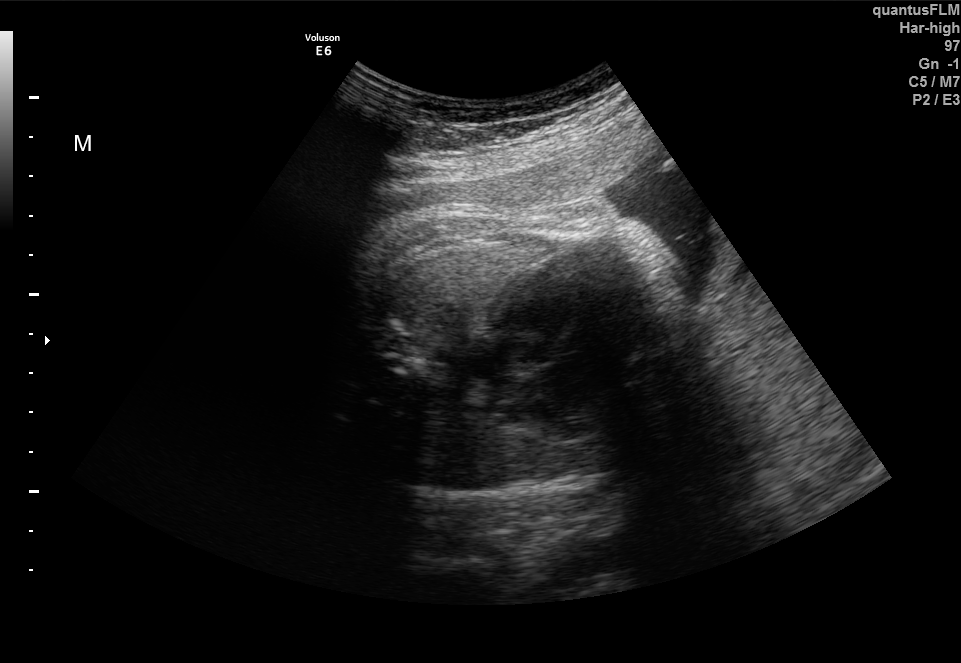
Identify the standard plane in this ultrasound image: fetal abdomen, fetal brain, fetal femur, fetal thorax, maternal cervix, or other. If it's fetal brain and one of the three standard brain planes (trans-thalamic, trans-cerebellum, trans-ventricular), name which.

Fetal thorax